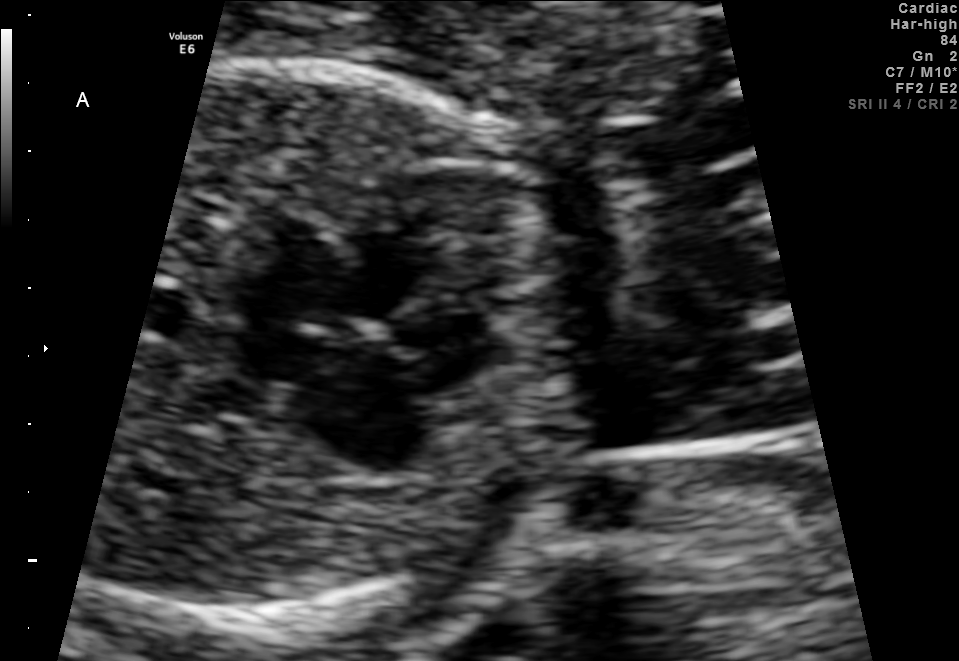
Classify this ultrasound image as one of these — fetal abdomen, fetal brain, fetal femur, fetal thorax, maternal cervix, or other. If it's fetal brain and one of the three standard brain planes (trans-thalamic, trans-cerebellum, trans-ventricular), name which.

Fetal thorax